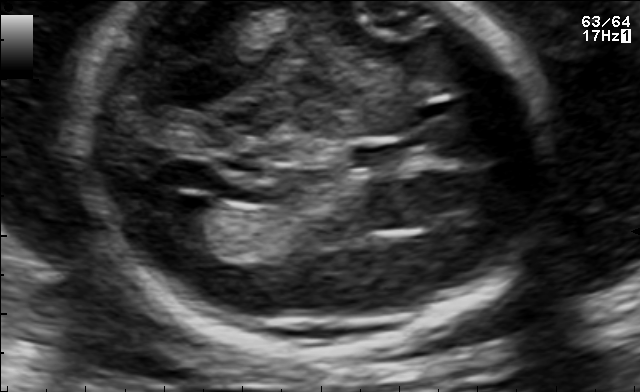
Fetal brain, trans-ventricular plane. Give [x1,y1,x2,y2] bounding boxes for each visible structure among: CSP, LV.

Lateral ventricle: [142,187,214,242]